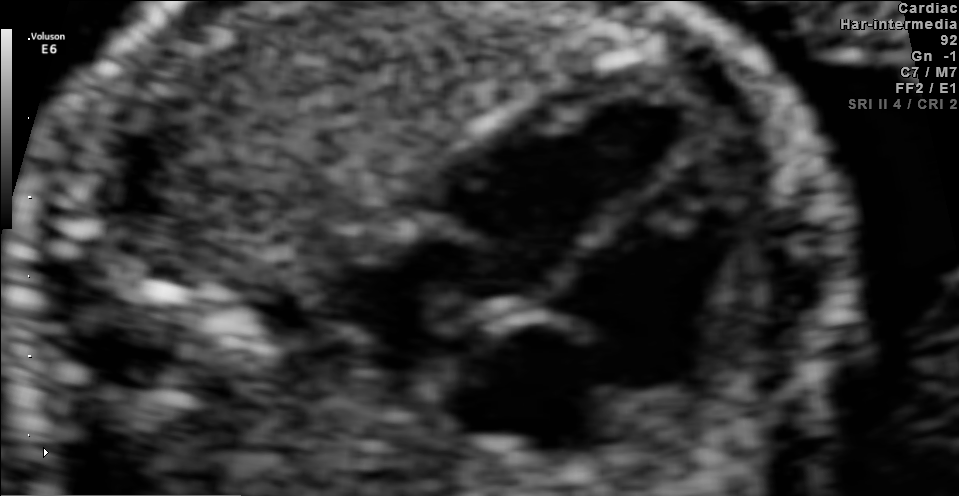
This is a 2D ultrasound frame. Does it show fetal abdomen, fetal brain, fetal femur, fetal thorax, maternal cervix, or other? If it's fetal brain and one of the three standard brain planes (trans-thalamic, trans-cerebellum, trans-ventricular), name which.

Fetal thorax